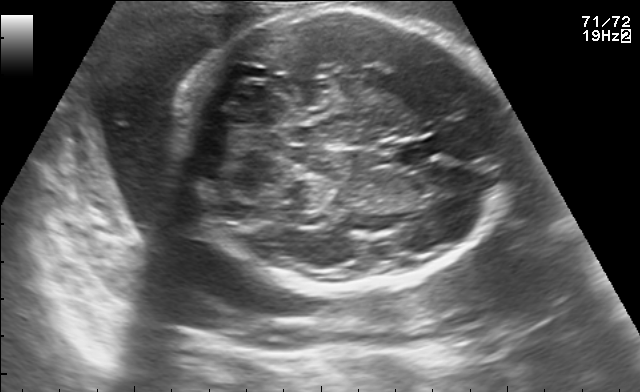
In this fetal brain, trans-cerebellum plane, give bounding boxes for the head outline, cavum septum pellucidum (CSP), and lateral ventricle (LV), where visible.

Head: [183,9,511,292]
CSP: [389,134,441,169]